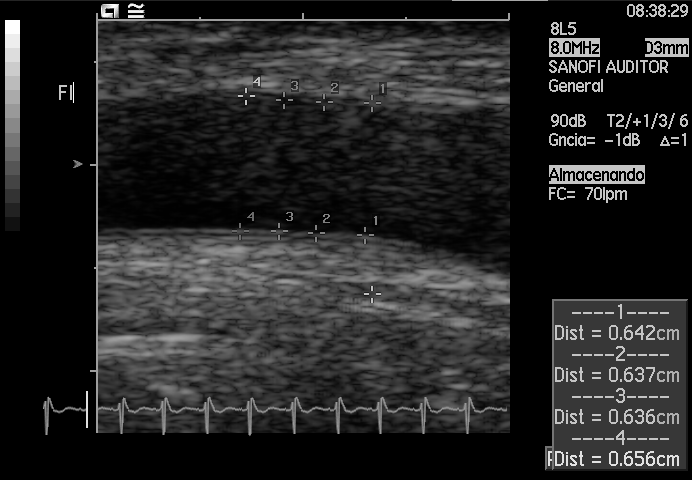
Classify this ultrasound image as one of these — fetal abdomen, fetal brain, fetal femur, fetal thorax, maternal cervix, or other. If it's fetal brain and one of the three standard brain planes (trans-thalamic, trans-cerebellum, trans-ventricular), name which.

Other